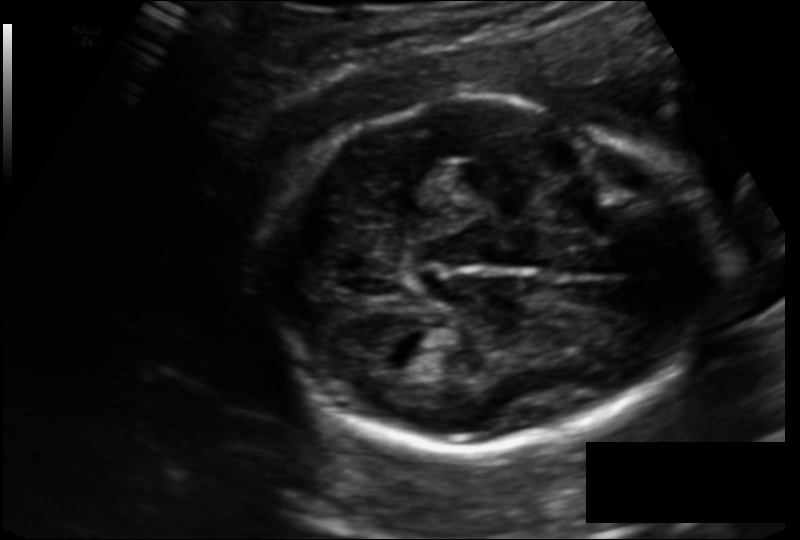
Measure the fetal head circumference shown in this ultrasound image. Image width: 107.7 mm.

Head circumference: 180.0 mm.